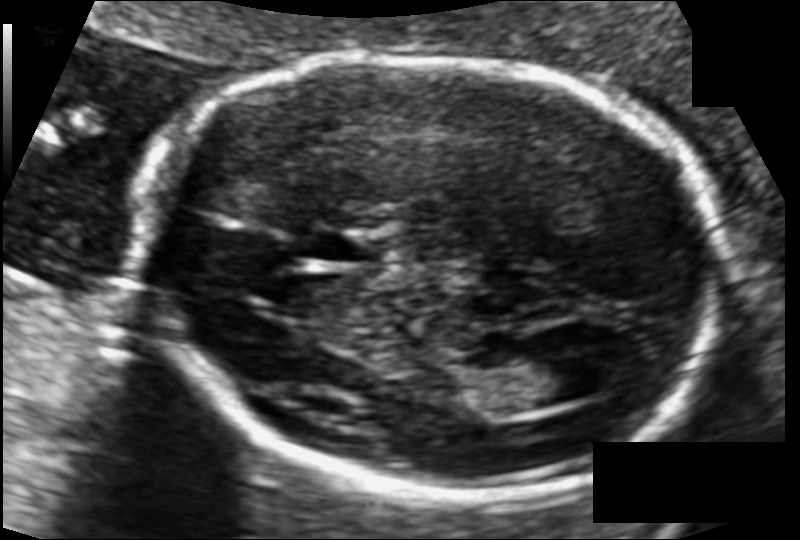
Fetal head ultrasound. Image width: 81.0 mm. Give [x1,y1,x2,y2] bounding boxes for each visible structure among: fetal head, CSP, LV.

Head: [140,54,723,496]
CSP: [304,226,381,266]
Lateral ventricle: [491,339,593,417]